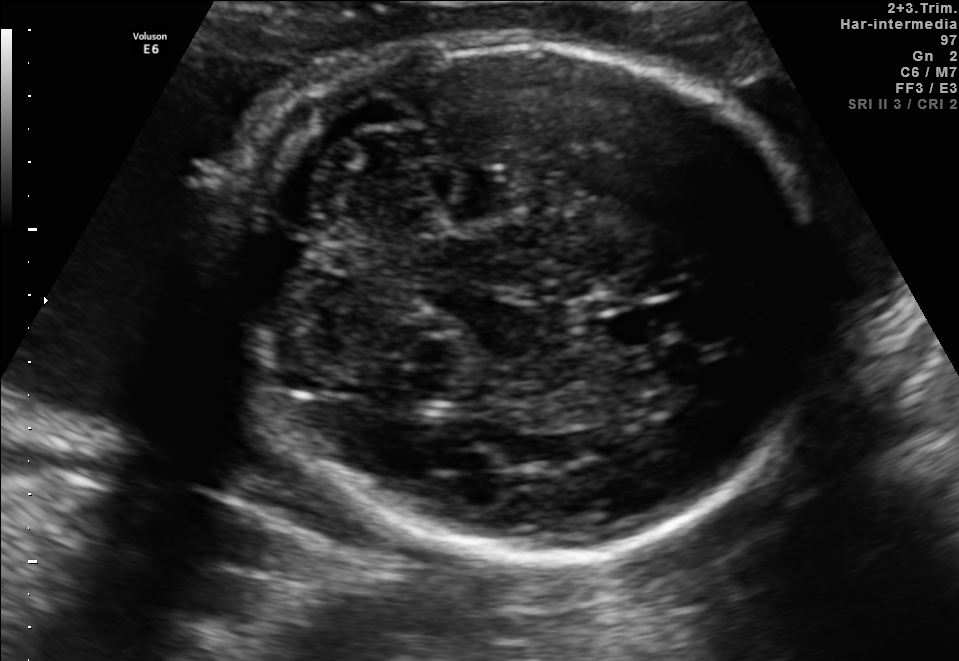
Fetal brain, trans-cerebellum plane. Locate the fetal head.

Head: [216,39,817,554]